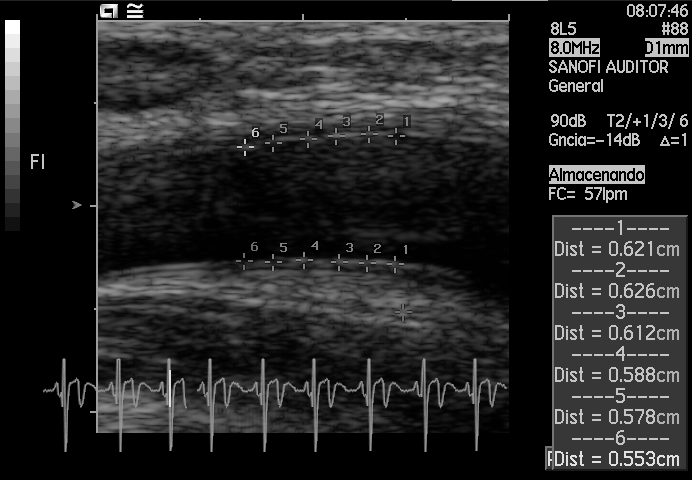
Classify this ultrasound image as one of these — fetal abdomen, fetal brain, fetal femur, fetal thorax, maternal cervix, or other. If it's fetal brain and one of the three standard brain planes (trans-thalamic, trans-cerebellum, trans-ventricular), name which.

Other